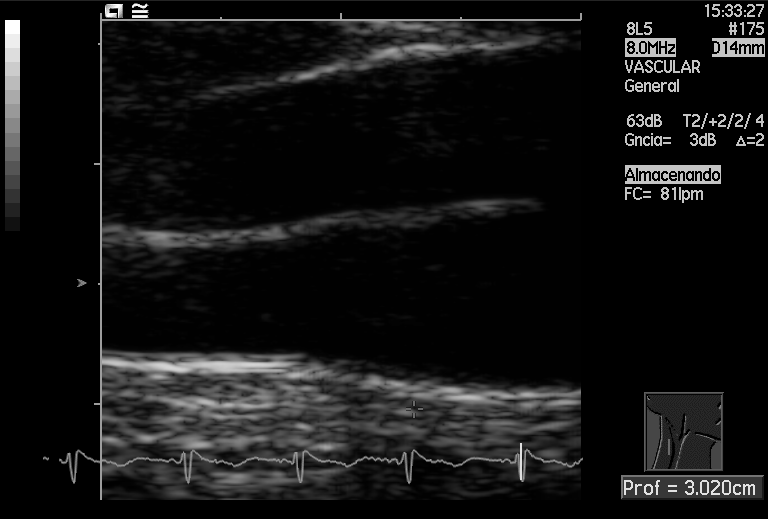
Classify this ultrasound image as one of these — fetal abdomen, fetal brain, fetal femur, fetal thorax, maternal cervix, or other. If it's fetal brain and one of the three standard brain planes (trans-thalamic, trans-cerebellum, trans-ventricular), name which.

Other